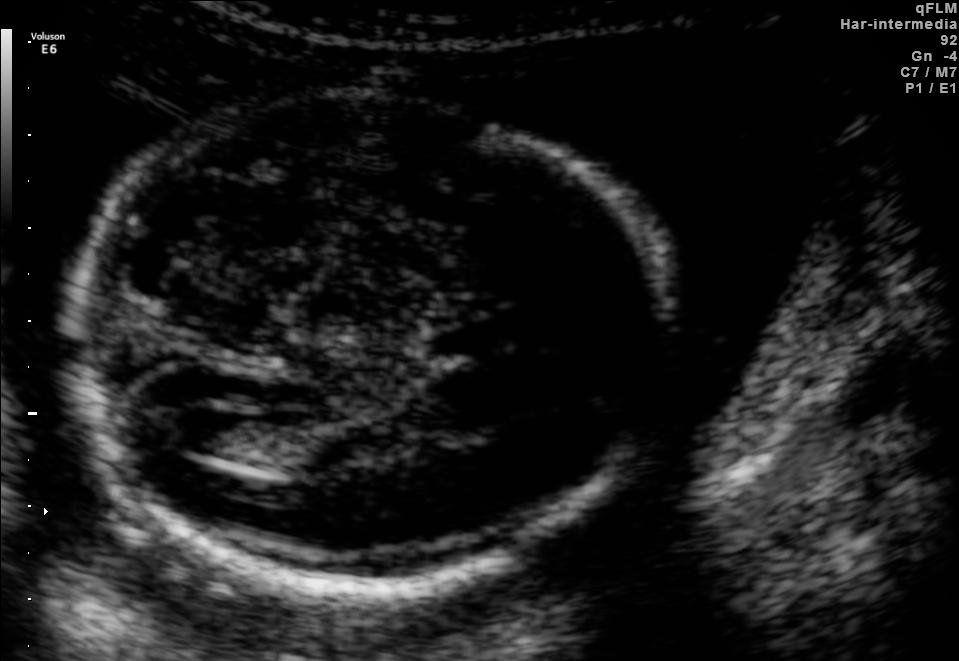
Fetal brain, trans-ventricular plane. Locate the fetal head.

Head: [51,87,688,598]